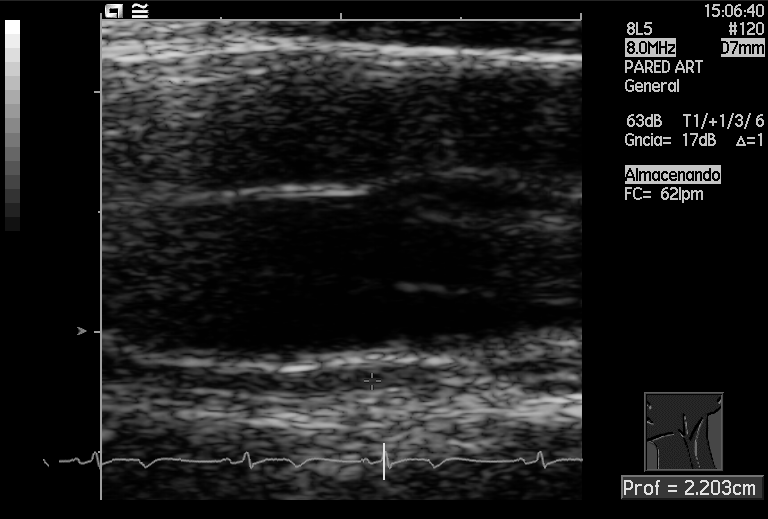
This is a 2D ultrasound frame. Does it show fetal abdomen, fetal brain, fetal femur, fetal thorax, maternal cervix, or other? If it's fetal brain and one of the three standard brain planes (trans-thalamic, trans-cerebellum, trans-ventricular), name which.

Other